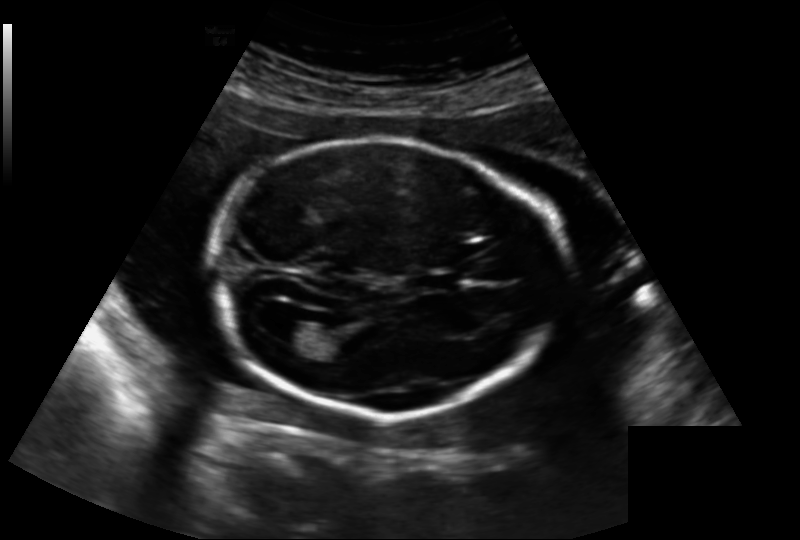
In this fetal head ultrasound, give the bounding box of the lateral ventricle. Image width: 150.3 mm.

[272,317,319,350]